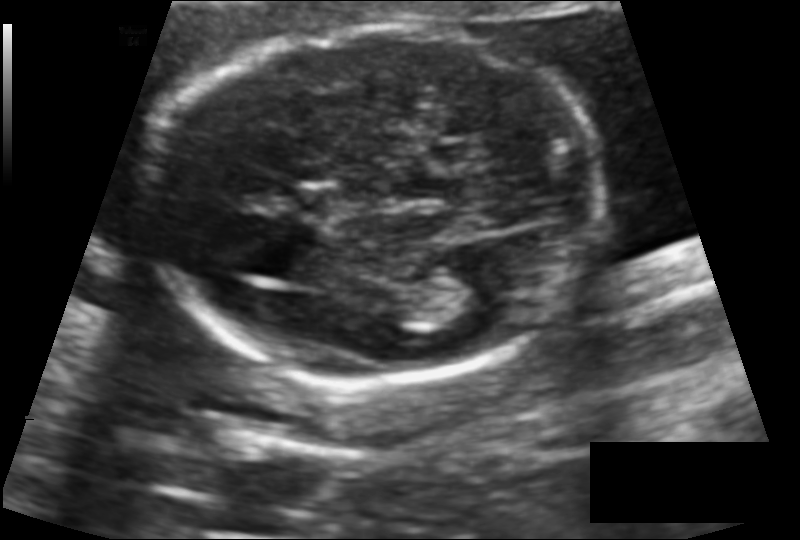
Fetal head ultrasound. Image width: 94.4 mm. Give [x1,y1,x2,y2] bounding boxes for each visible structure among: fetal head, CSP, LV.

Head: [146,27,604,381]